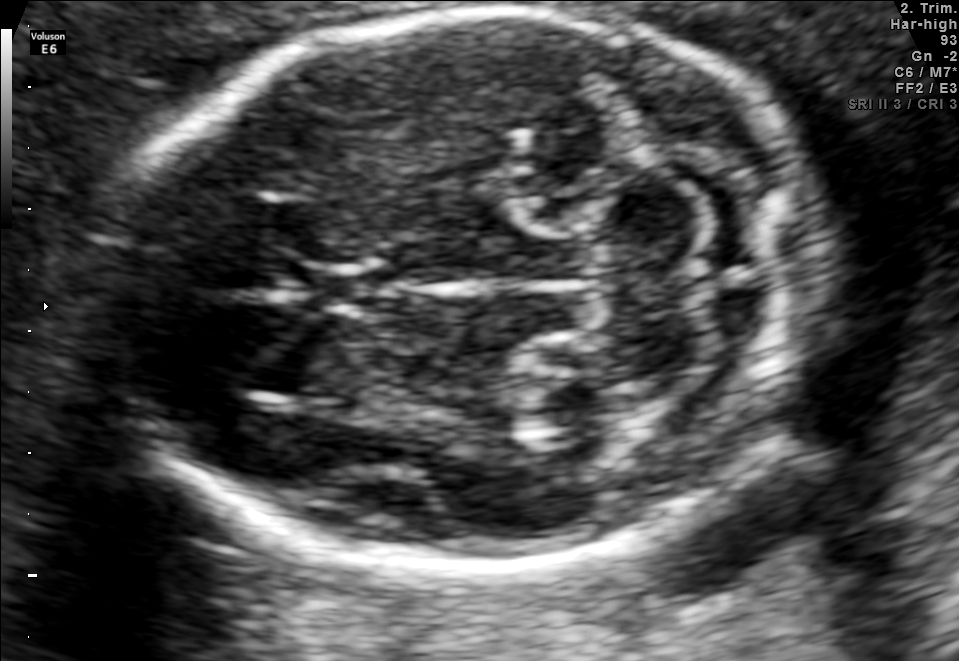
Identify the standard plane in this ultrasound image: fetal abdomen, fetal brain, fetal femur, fetal thorax, maternal cervix, or other. If it's fetal brain and one of the three standard brain planes (trans-thalamic, trans-cerebellum, trans-ventricular), name which.

Fetal brain (trans-cerebellum plane)